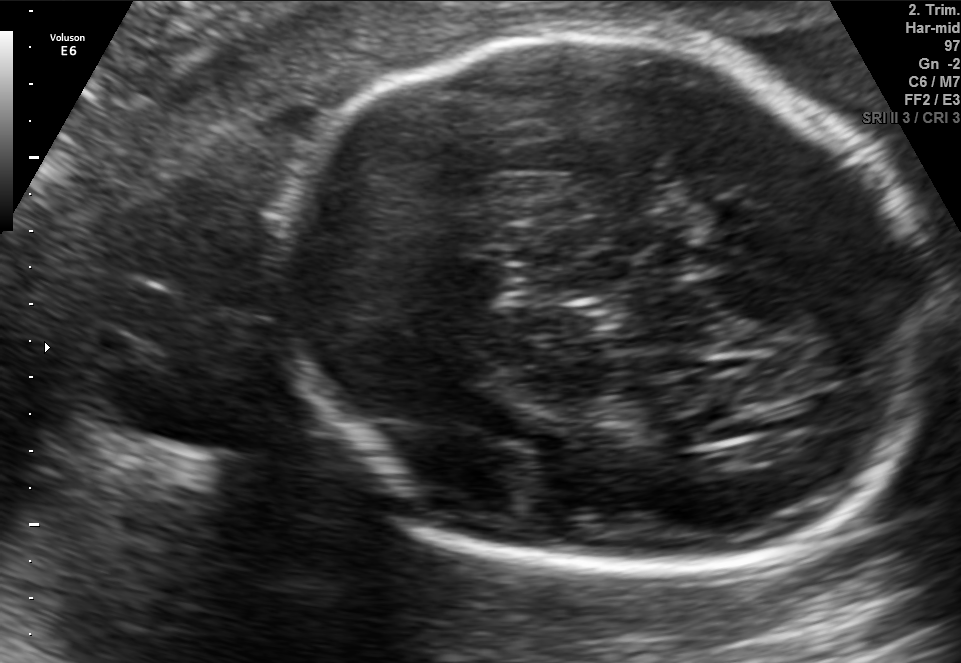
Fetal brain, trans-thalamic plane. Locate the fetal head and, if visible, the cavum septum pellucidum (CSP) and lateral ventricle (LV). Give bounding boxes as [x1,y1,x2,y2].

Head: [280,34,934,581]